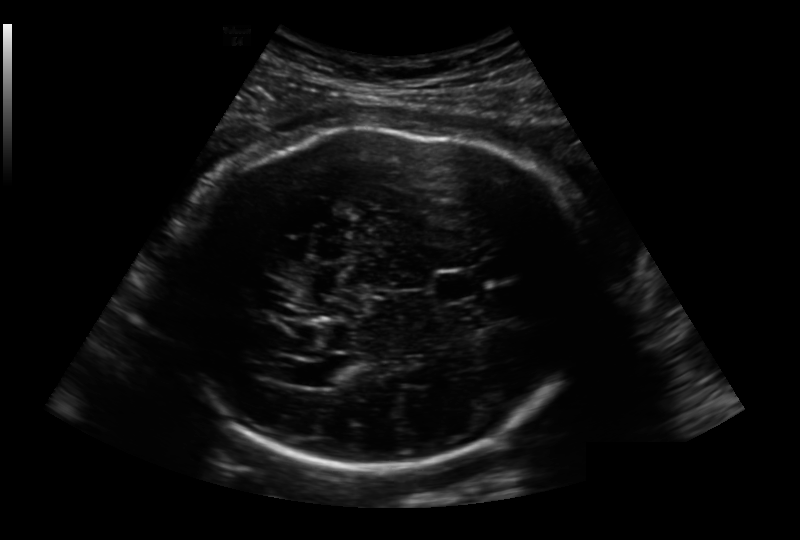
In this fetal head ultrasound, give the bounding box of the fetal head. Image width: 188.6 mm.

[174,125,596,469]